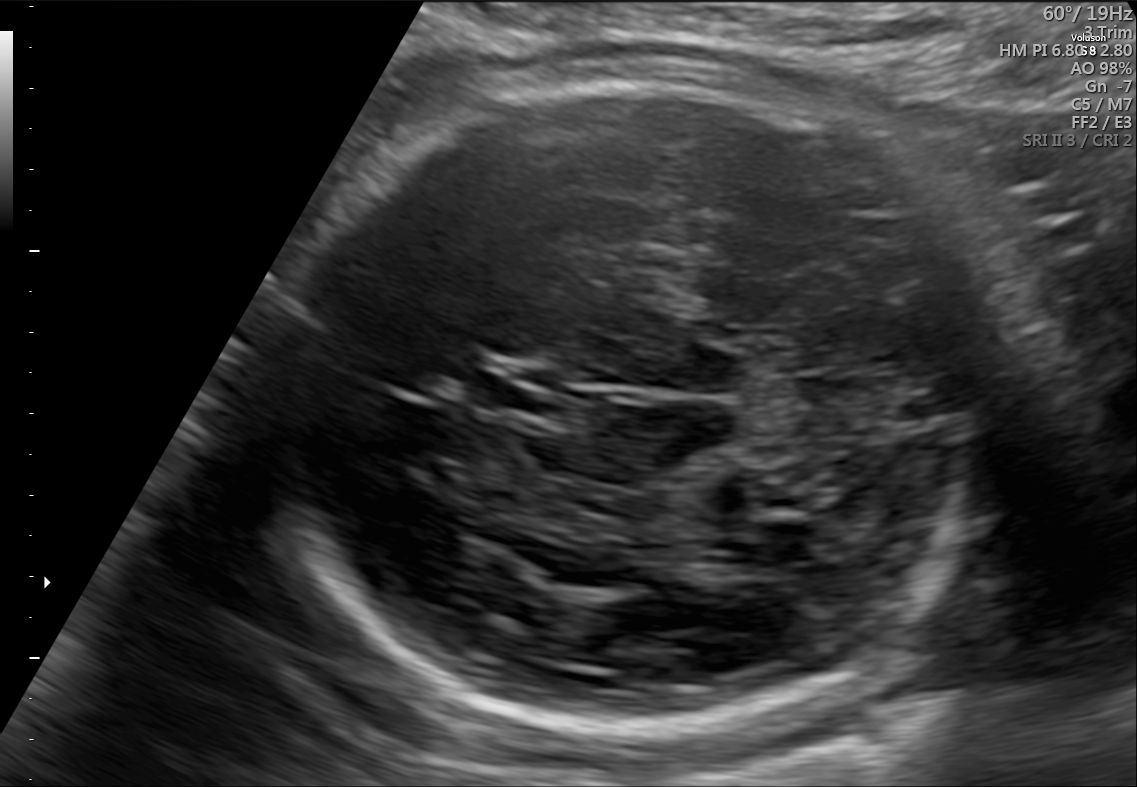
Fetal brain, trans-cerebellum plane. Where is the fetal head?

Head bounding box: [268,74,983,727]